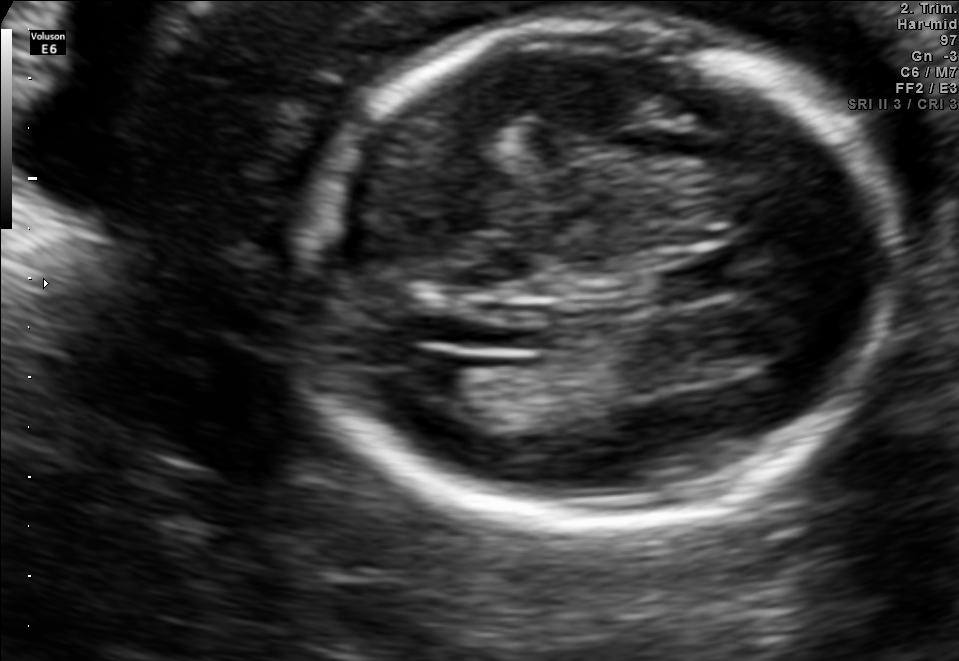
Fetal brain, trans-ventricular plane. Give [x1,y1,x2,y2] bounding boxes for each visible structure among: fetal head, CSP, LV.

Head: [285,10,914,539]
CSP: [657,253,750,308]
Lateral ventricle: [398,343,473,403]